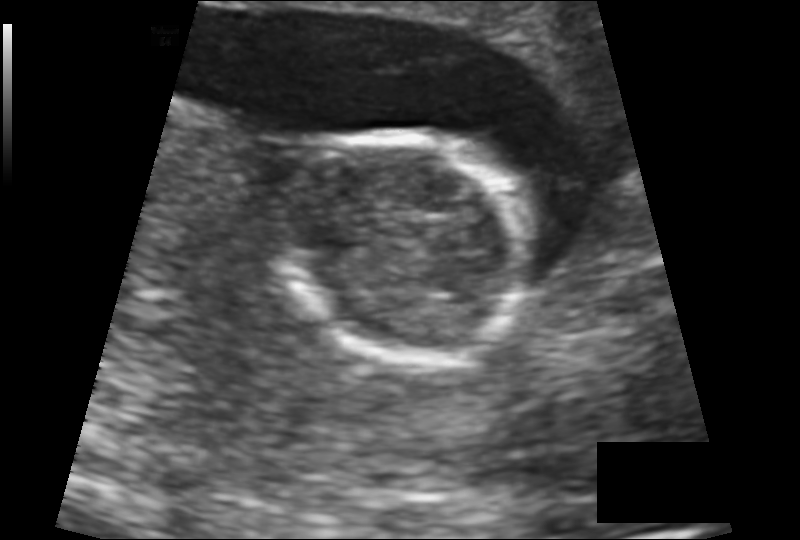
What is the fetal head circumference? Image width is 109.7 mm.

105.5 mm